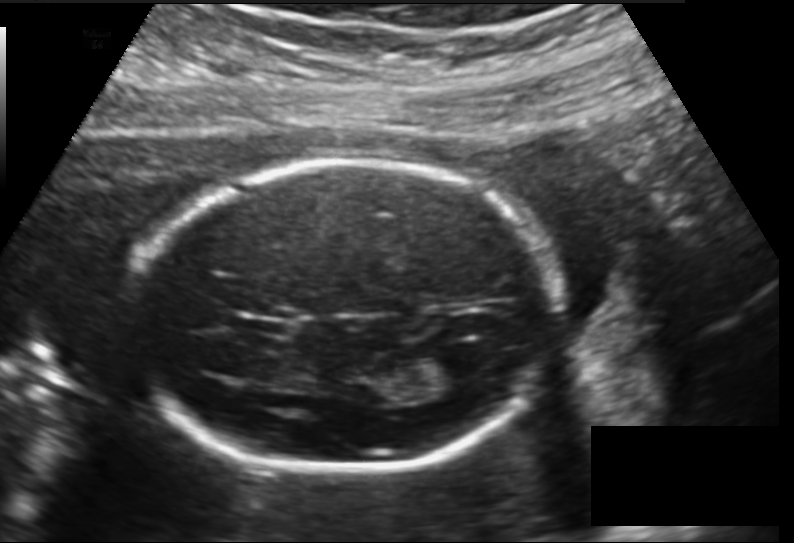
Estimate the fetal head circumference from this 2D ultrasound. Image width: 124.7 mm.

Head circumference: 188.8 mm.